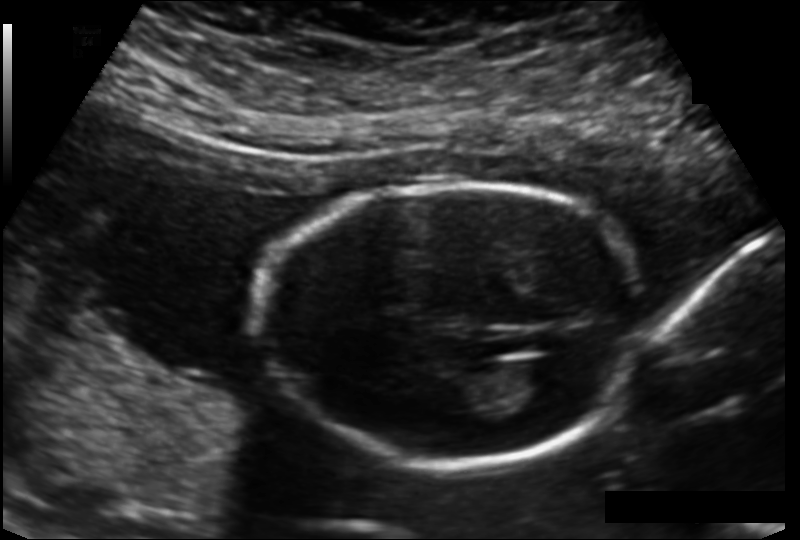
Fetal head ultrasound. Image width: 107.7 mm. Give [x1,y1,x2,y2] bounding boxes for each visible structure among: fetal head, CSP, LV.

Head: [260,181,647,465]